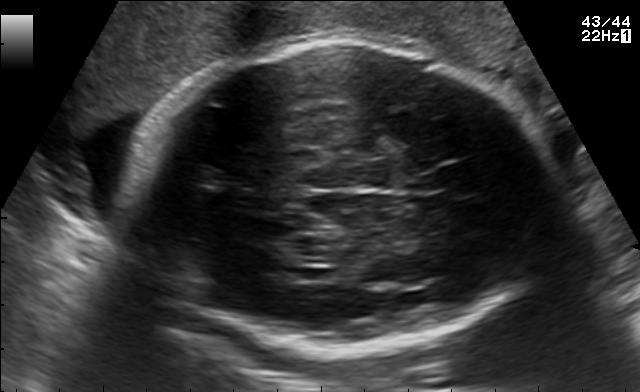
Classify this ultrasound image as one of these — fetal abdomen, fetal brain, fetal femur, fetal thorax, maternal cervix, or other. If it's fetal brain and one of the three standard brain planes (trans-thalamic, trans-cerebellum, trans-ventricular), name which.

Fetal brain (trans-thalamic plane)